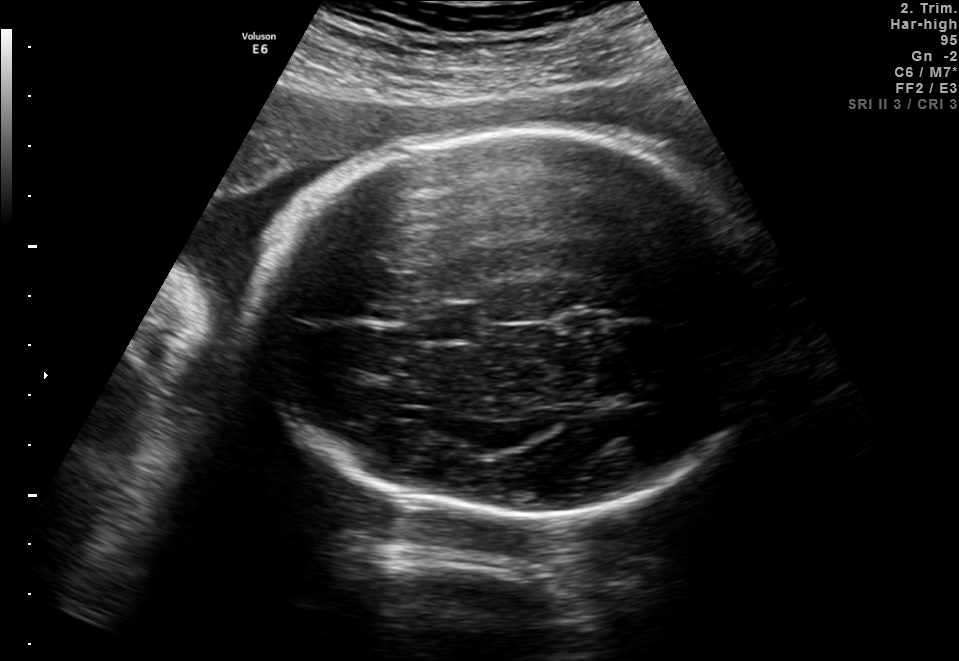
Fetal brain, trans-thalamic plane. Give [x1,y1,x2,y2] bounding boxes for each visible structure among: fetal head, CSP, LV.

Head: [252,128,775,517]
CSP: [419,304,479,339]